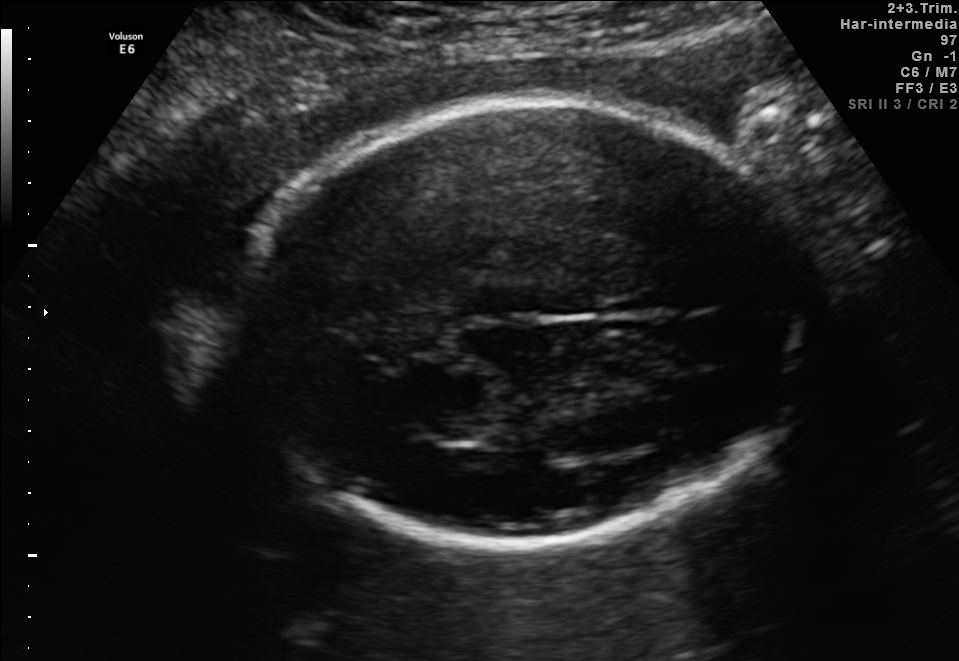
Fetal brain, trans-thalamic plane. Give [x1,y1,x2,y2] bounding boxes for each visible structure among: fetal head, CSP, LV.

Head: [222,102,833,547]